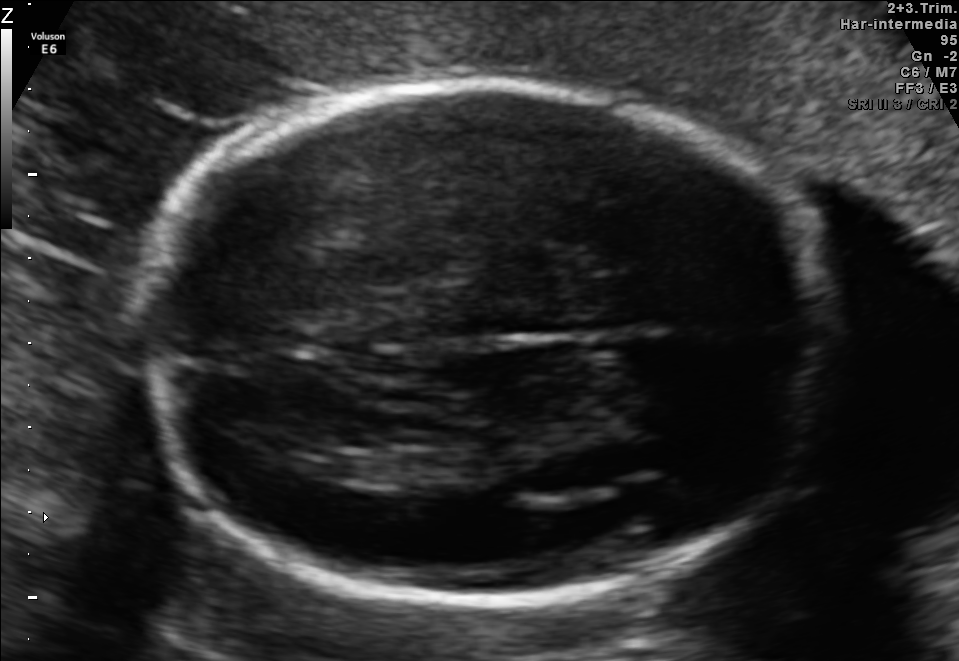
Fetal brain, trans-thalamic plane. Locate the fetal head and, if visible, the cavum septum pellucidum (CSP) and lateral ventricle (LV). Give bounding boxes as [x1,y1,x2,y2].

Head: [139,77,828,600]
Lateral ventricle: [321,453,409,486]